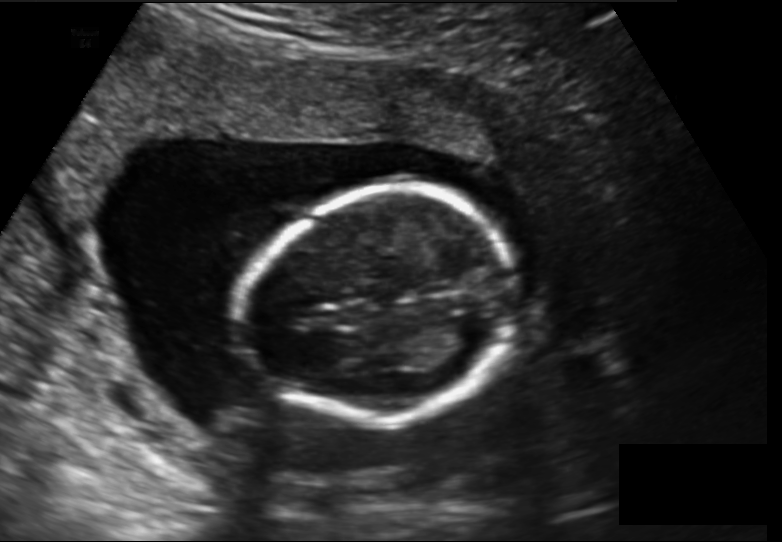
Fetal head ultrasound. Image width: 122.9 mm. Where is the fetal head?

Head bounding box: [245,188,519,423]